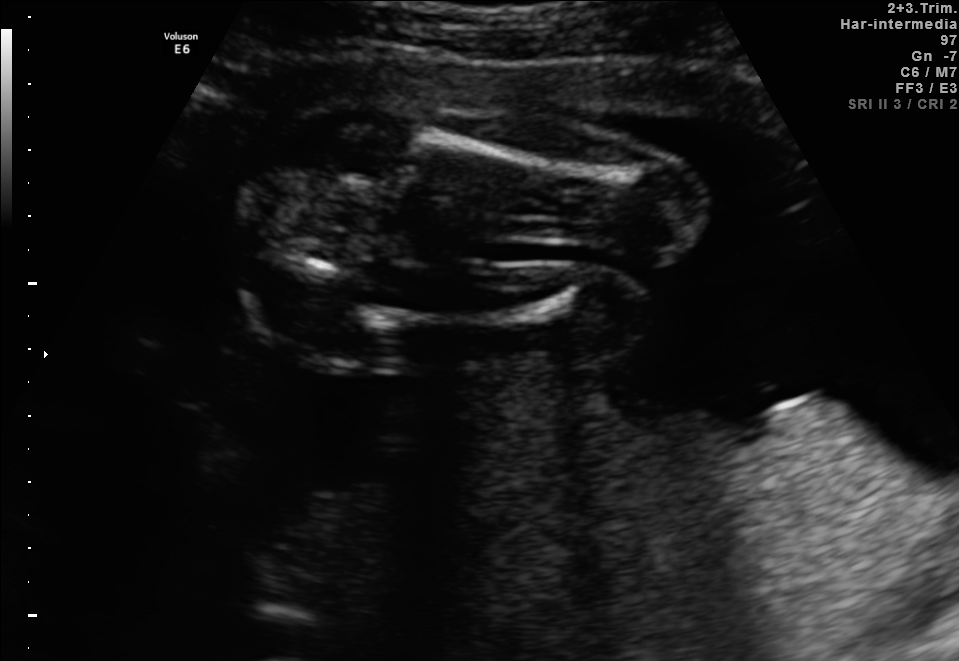
Identify the standard plane in this ultrasound image: fetal abdomen, fetal brain, fetal femur, fetal thorax, maternal cervix, or other. If it's fetal brain and one of the three standard brain planes (trans-thalamic, trans-cerebellum, trans-ventricular), name which.

Fetal femur